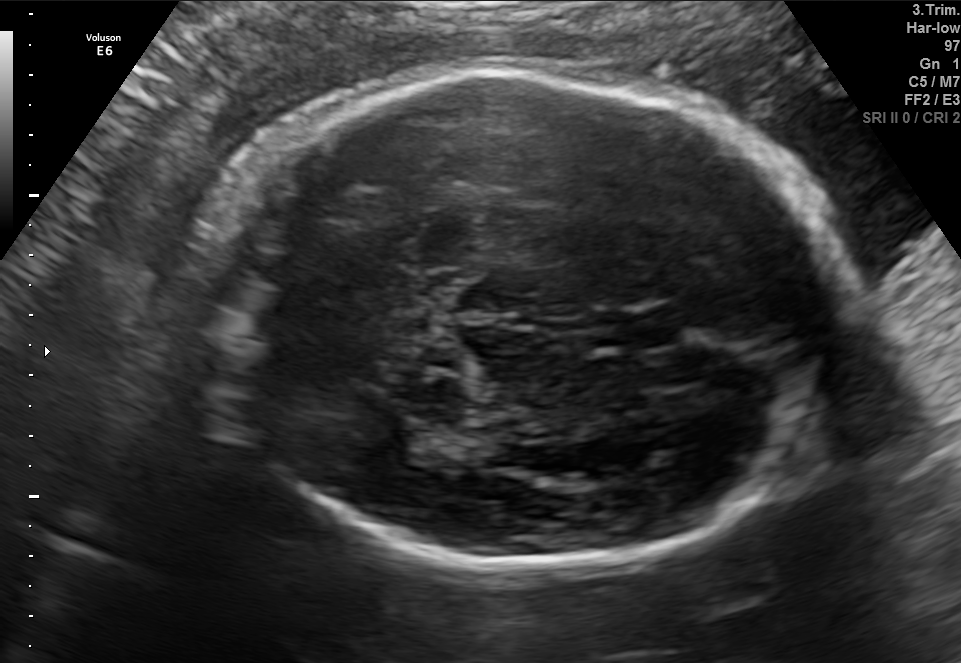
In this fetal brain, trans-thalamic plane, give the bounding box of the fetal head.

[196,64,841,565]